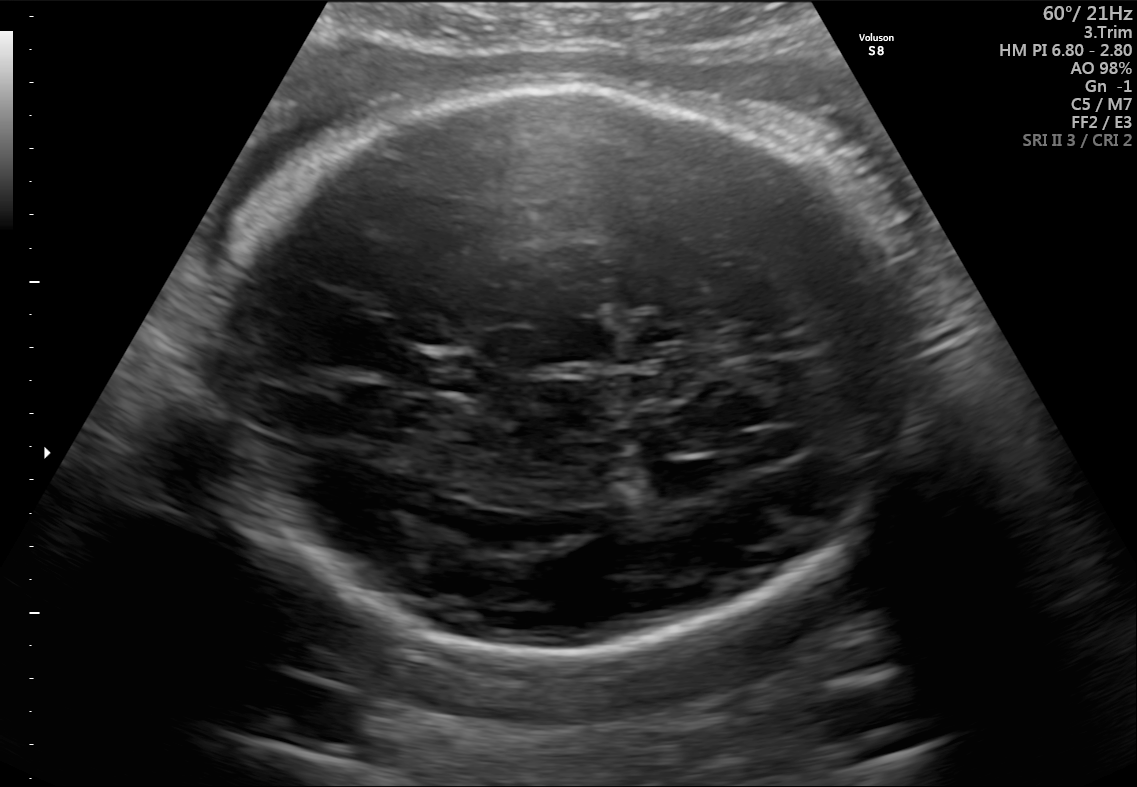
Fetal brain, trans-thalamic plane. Where is the fetal head?

Head bounding box: [206,90,909,654]